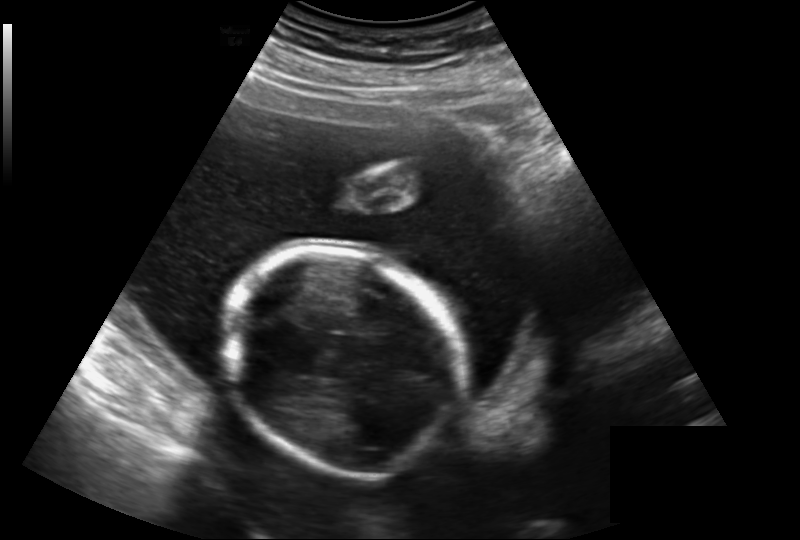
Estimate the fetal head circumference from this 2D ultrasound. Image width: 175.3 mm.

Head circumference: 163.1 mm.